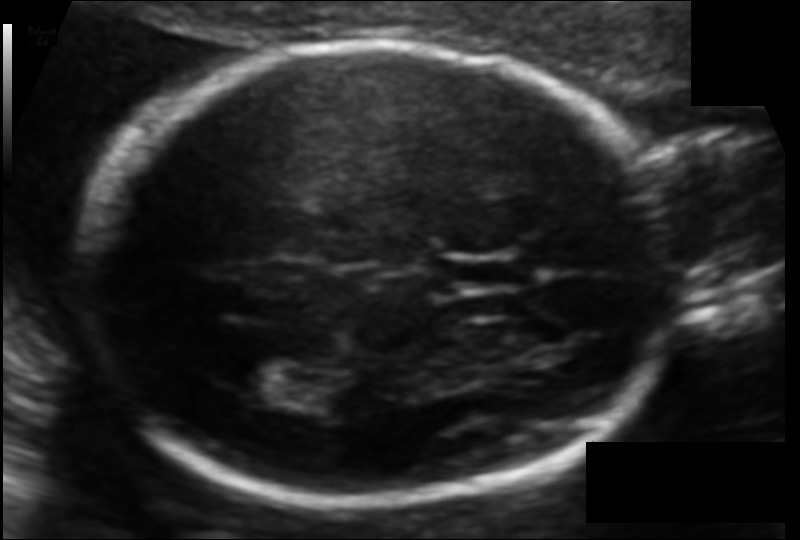
Estimate the fetal head circumference from this 2D ultrasound. Image width: 83.2 mm.

Head circumference: 177.4 mm.